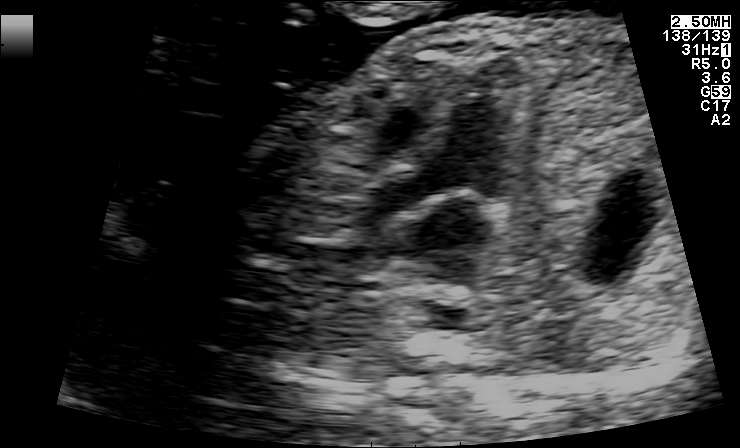
Classify this ultrasound image as one of these — fetal abdomen, fetal brain, fetal femur, fetal thorax, maternal cervix, or other. If it's fetal brain and one of the three standard brain planes (trans-thalamic, trans-cerebellum, trans-ventricular), name which.

Other